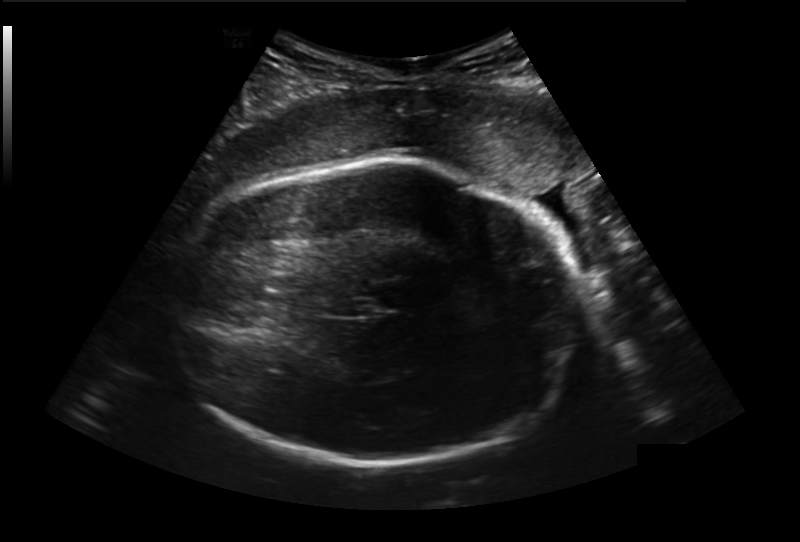
Fetal head ultrasound. Image width: 188.7 mm. Where is the fetal head?

Head bounding box: [165,158,581,464]